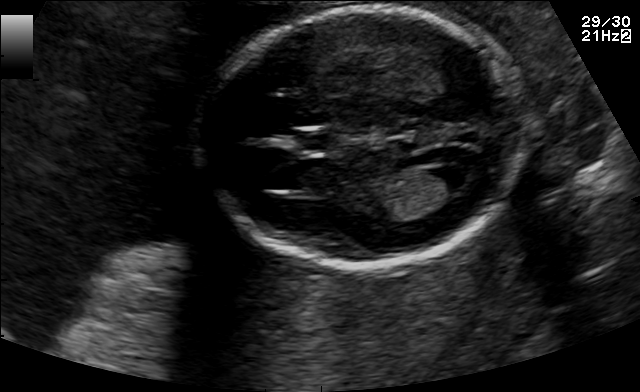
Fetal brain, trans-ventricular plane. Where is the fetal head?

Head bounding box: [195,4,539,275]